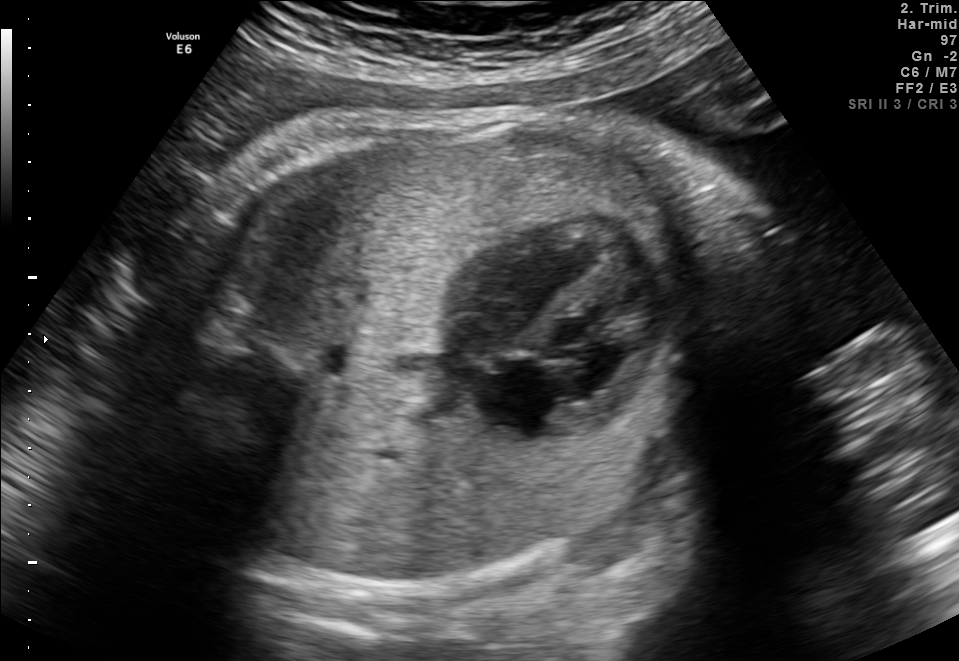
Which standard ultrasound plane is shown: fetal abdomen, fetal brain, fetal femur, fetal thorax, maternal cervix, or other? If it's fetal brain and one of the three standard brain planes (trans-thalamic, trans-cerebellum, trans-ventricular), name which.

Fetal thorax